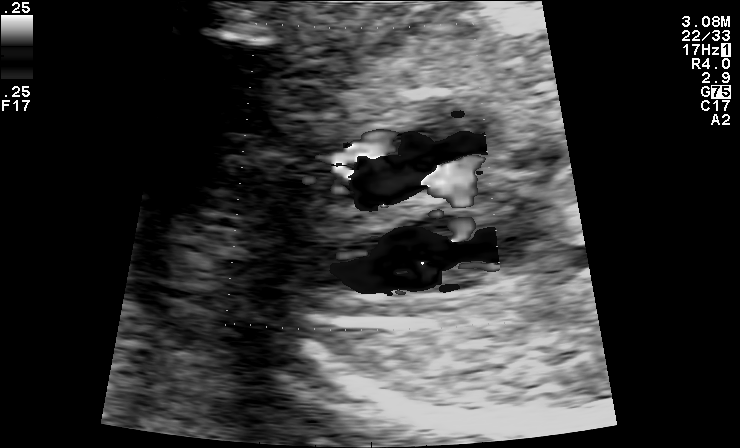
Identify the standard plane in this ultrasound image: fetal abdomen, fetal brain, fetal femur, fetal thorax, maternal cervix, or other. If it's fetal brain and one of the three standard brain planes (trans-thalamic, trans-cerebellum, trans-ventricular), name which.

Other